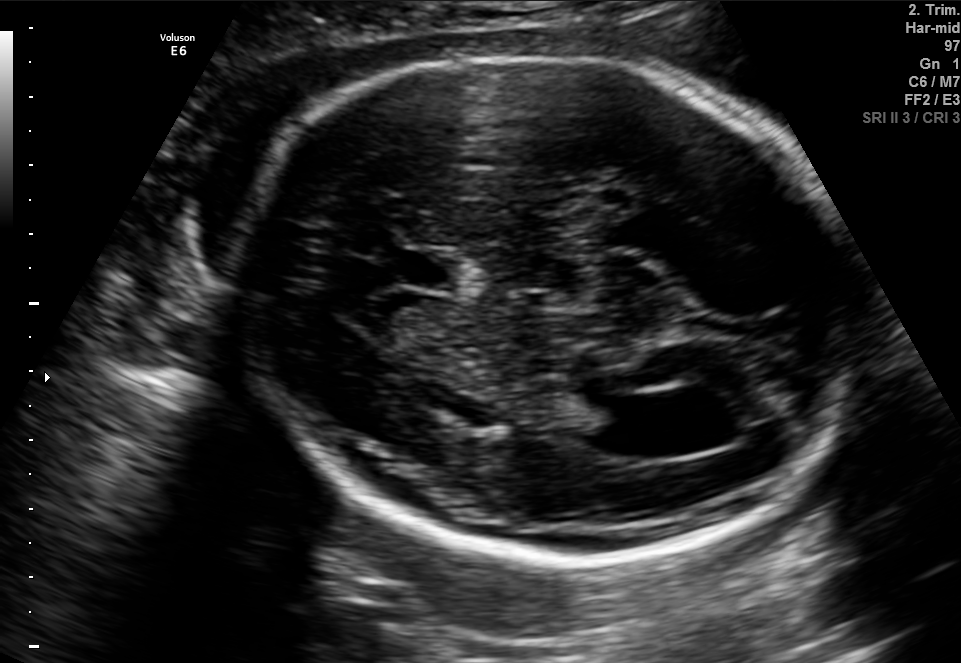
In this fetal brain, trans-ventricular plane, give the bounding box of the lateral ventricle.

[585,390,674,454]